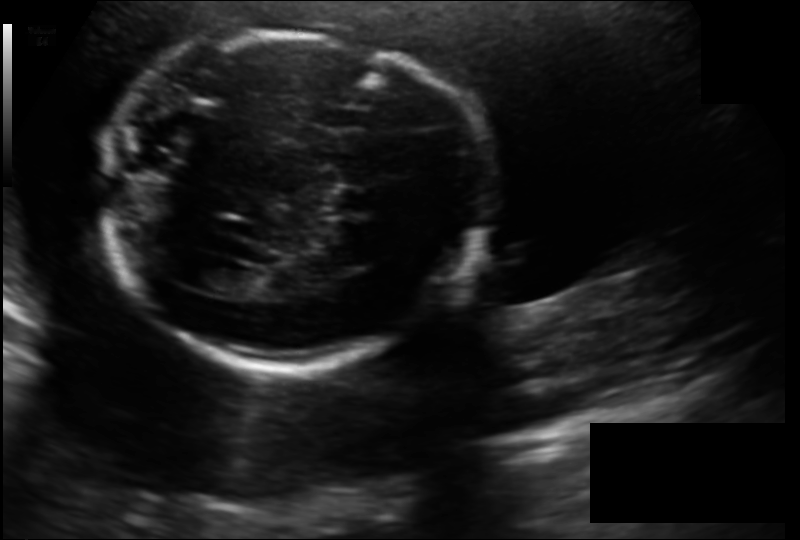
Fetal head ultrasound. Image width: 126.7 mm. Locate the cavum septum pellucidum.

CSP: [327,187,374,216]